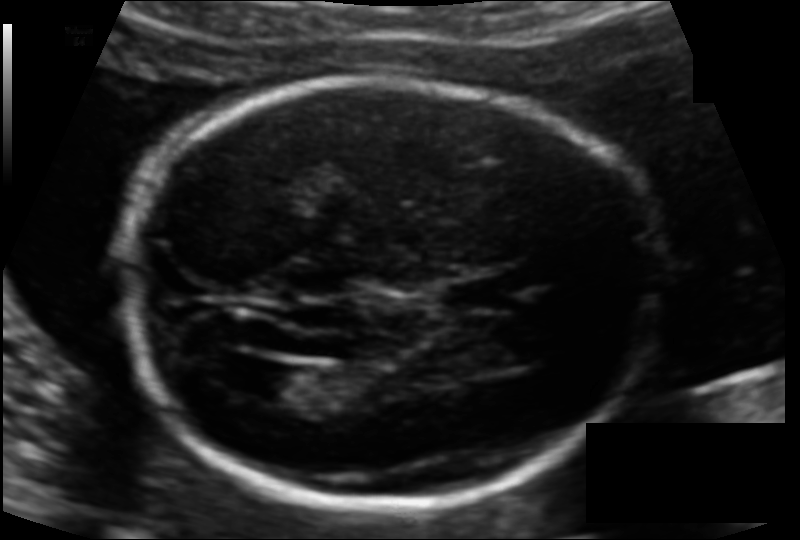
In this fetal head ultrasound, give the bounding box of the lateral ventricle. Image width: 90.3 mm.

[249,359,324,409]